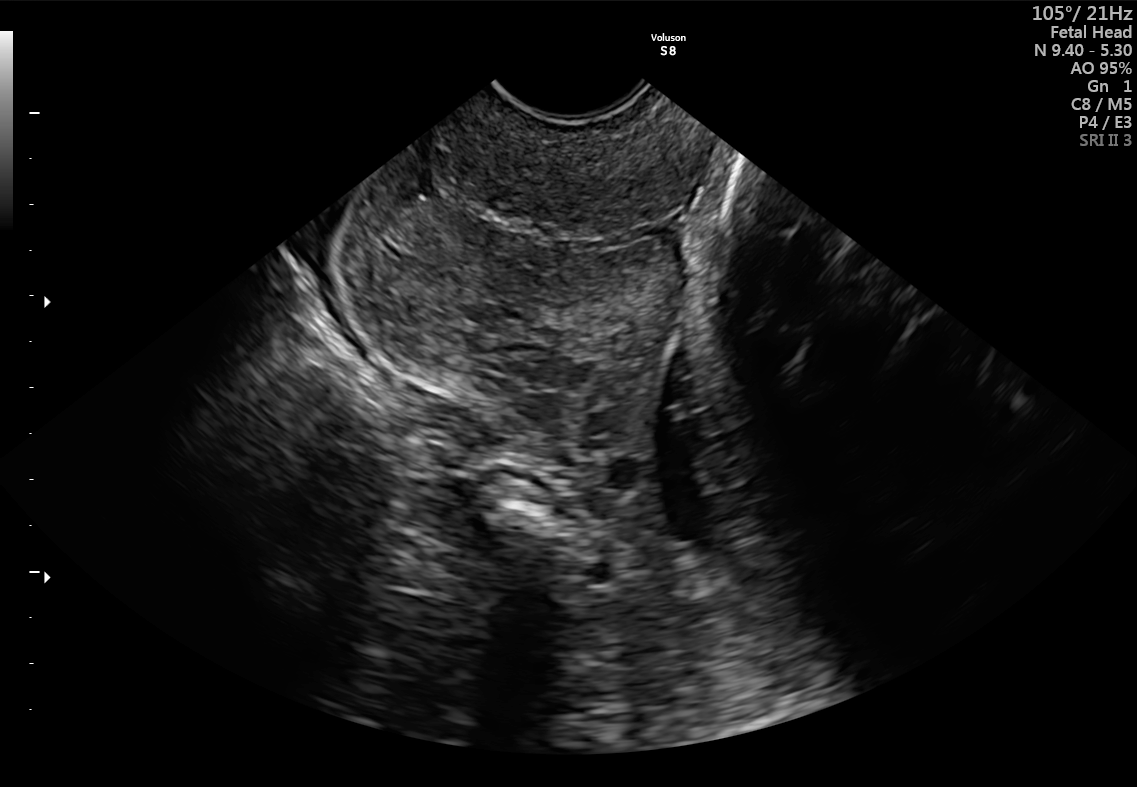
Which standard ultrasound plane is shown: fetal abdomen, fetal brain, fetal femur, fetal thorax, maternal cervix, or other? If it's fetal brain and one of the three standard brain planes (trans-thalamic, trans-cerebellum, trans-ventricular), name which.

Maternal cervix